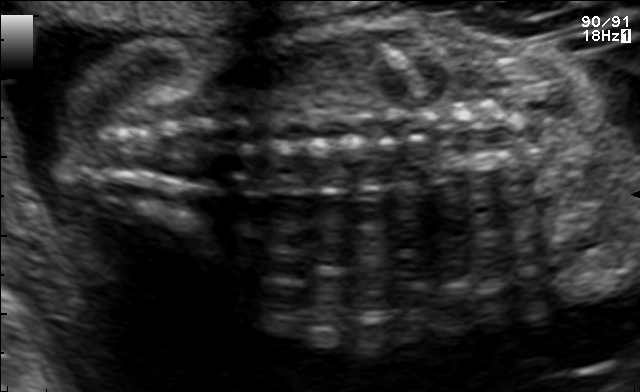
Identify the standard plane in this ultrasound image: fetal abdomen, fetal brain, fetal femur, fetal thorax, maternal cervix, or other. If it's fetal brain and one of the three standard brain planes (trans-thalamic, trans-cerebellum, trans-ventricular), name which.

Other